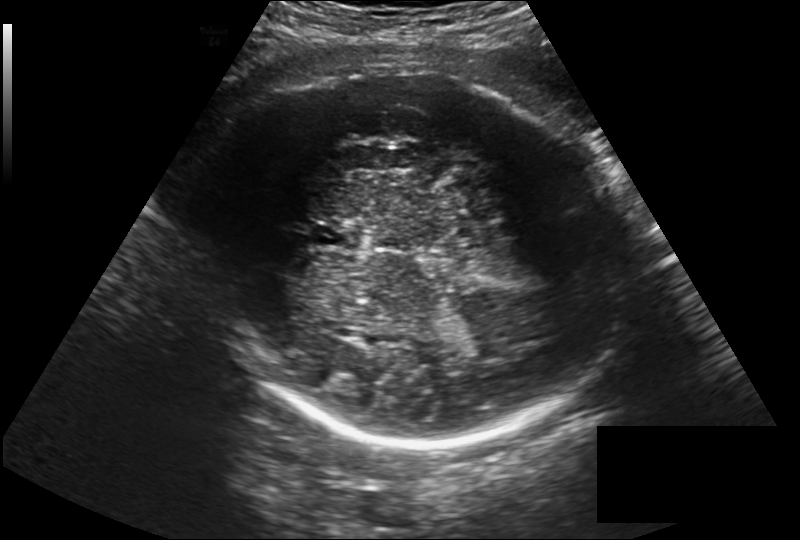
Fetal head ultrasound. Image width: 205.7 mm. Locate the fetal head and, if visible, the cavum septum pellucidum (CSP) and lateral ventricle (LV). Give bounding boxes as [x1,y1,x2,y2].

Head: [210,74,626,446]
CSP: [310,220,365,251]